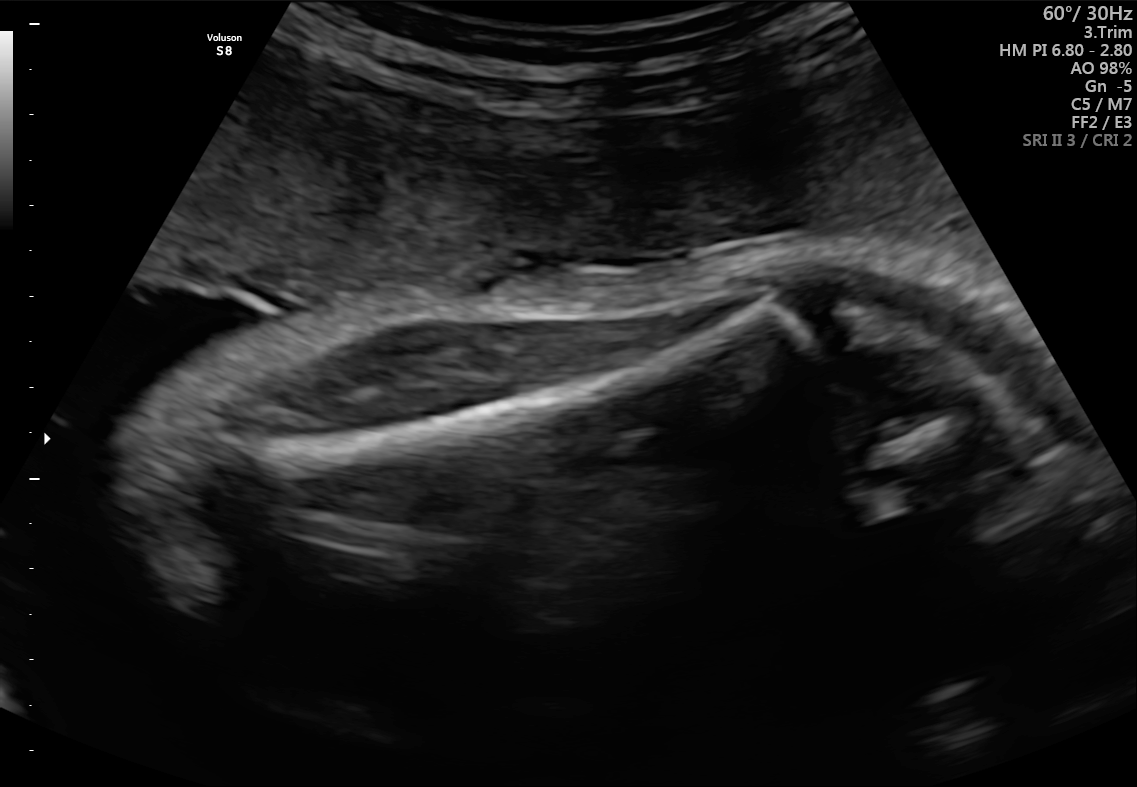
Identify the standard plane in this ultrasound image: fetal abdomen, fetal brain, fetal femur, fetal thorax, maternal cervix, or other. If it's fetal brain and one of the three standard brain planes (trans-thalamic, trans-cerebellum, trans-ventricular), name which.

Fetal femur